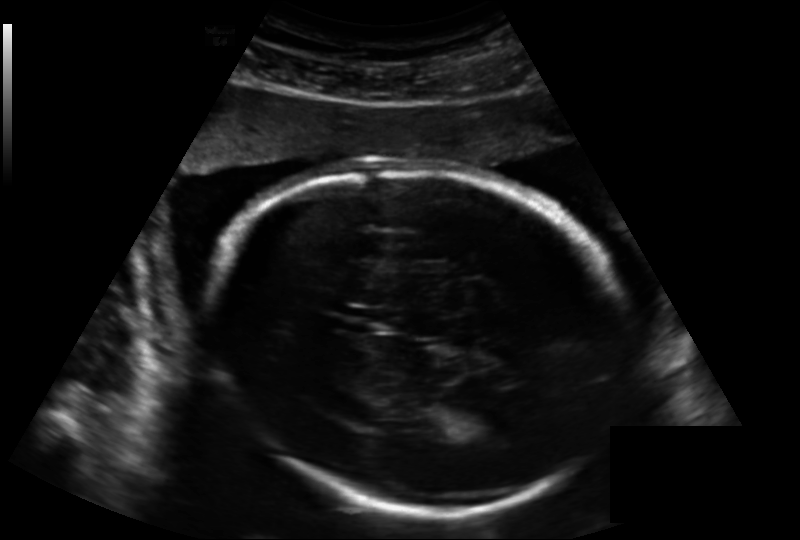
Estimate the fetal head circumference from this 2D ultrasound. Image width: 150.3 mm.

Head circumference: 230.6 mm.